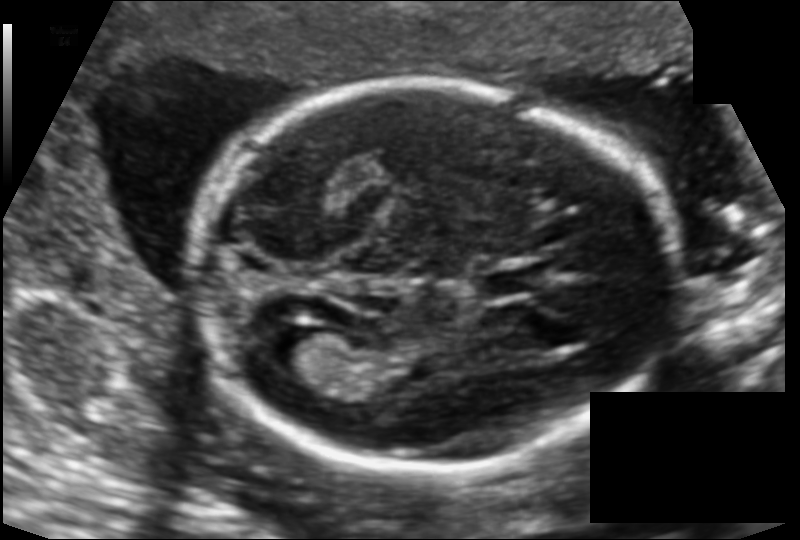
Fetal head ultrasound. Image width: 98.8 mm. Locate the fetal head.

Head: [192,83,678,469]